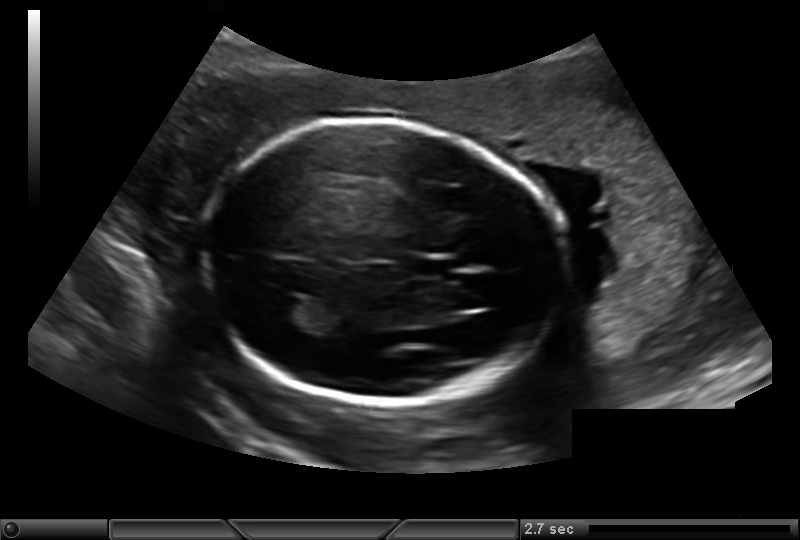
Fetal head ultrasound. Image width: 154.2 mm. Where is the fetal head?

Head bounding box: [204,120,563,402]